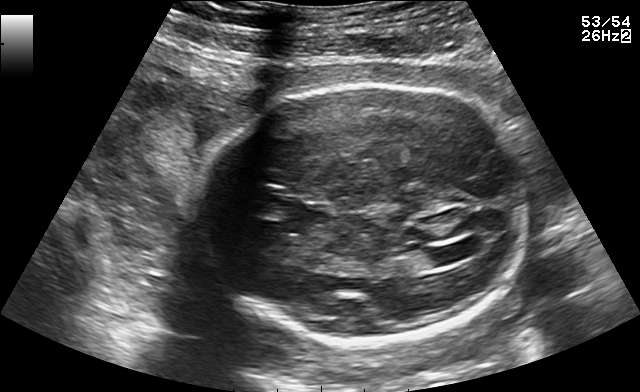
Fetal brain, trans-ventricular plane. Locate the fetal head and, if visible, the cavum septum pellucidum (CSP) and lateral ventricle (LV). Give bounding boxes as [x1,y1,x2,y2].

Head: [196,77,537,349]
Lateral ventricle: [428,239,473,268]